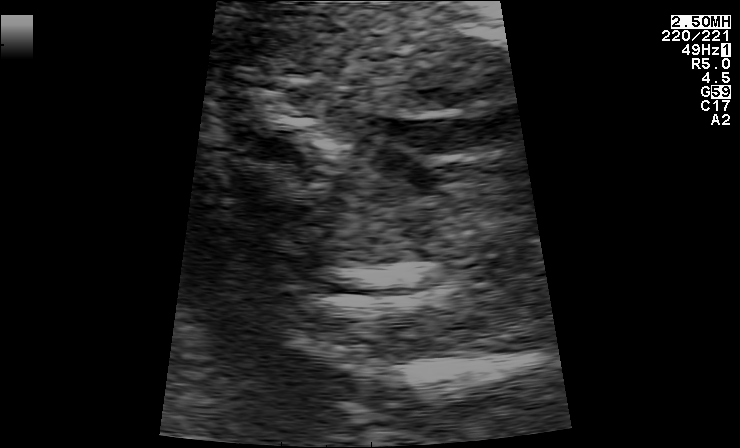
Which standard ultrasound plane is shown: fetal abdomen, fetal brain, fetal femur, fetal thorax, maternal cervix, or other? If it's fetal brain and one of the three standard brain planes (trans-thalamic, trans-cerebellum, trans-ventricular), name which.

Other